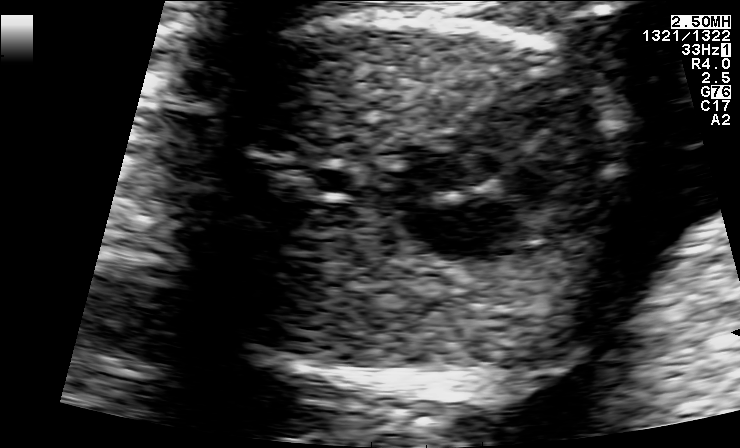
Classify this ultrasound image as one of these — fetal abdomen, fetal brain, fetal femur, fetal thorax, maternal cervix, or other. If it's fetal brain and one of the three standard brain planes (trans-thalamic, trans-cerebellum, trans-ventricular), name which.

Fetal thorax